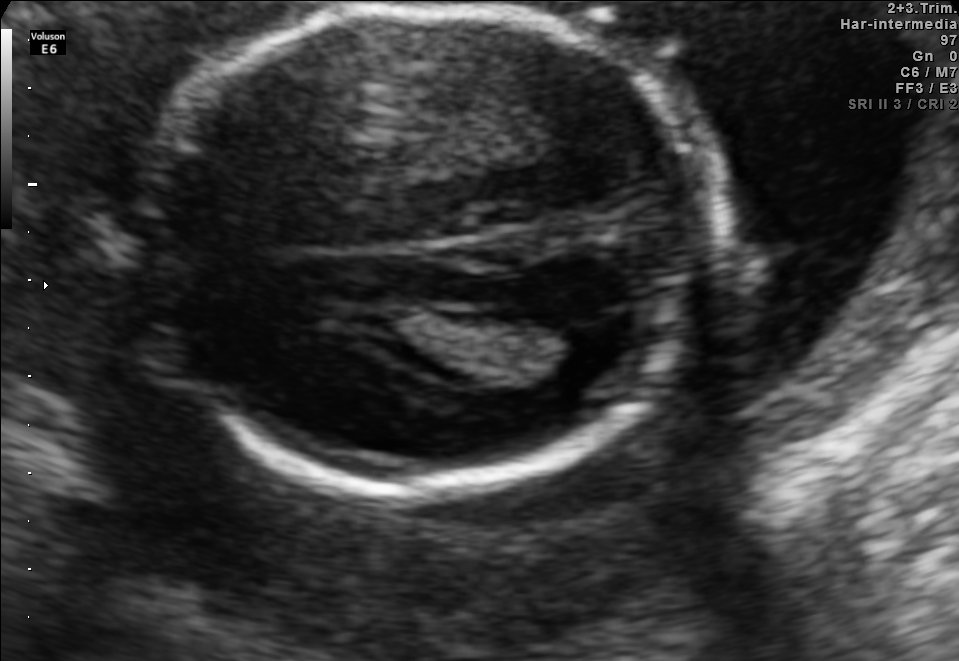
In this fetal brain, trans-thalamic plane, give the bounding box of the fetal head.

[147,7,708,492]